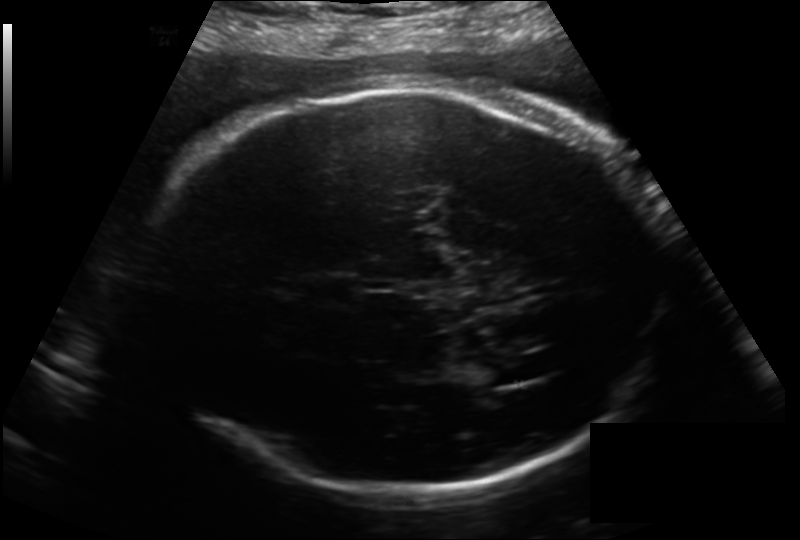
From this fetal ultrasound, estimate the head circumference (image width 171.3 mm).

Head circumference: 324.6 mm.